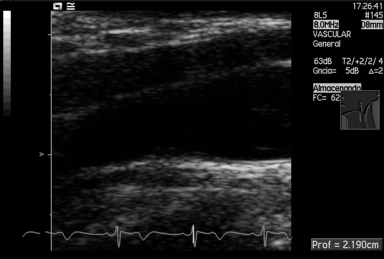
Identify the standard plane in this ultrasound image: fetal abdomen, fetal brain, fetal femur, fetal thorax, maternal cervix, or other. If it's fetal brain and one of the three standard brain planes (trans-thalamic, trans-cerebellum, trans-ventricular), name which.

Other